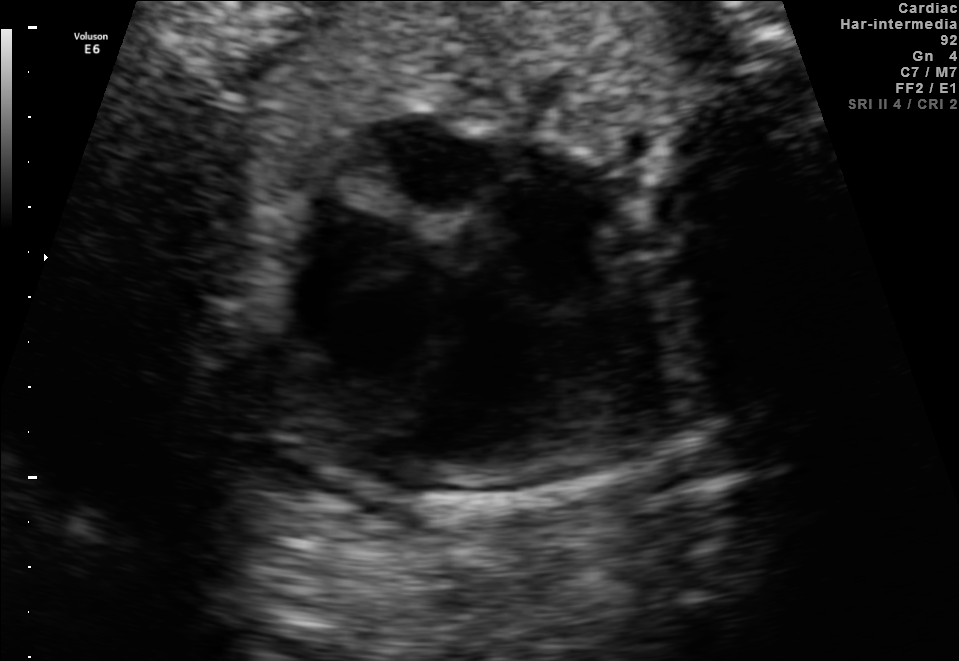
Identify the standard plane in this ultrasound image: fetal abdomen, fetal brain, fetal femur, fetal thorax, maternal cervix, or other. If it's fetal brain and one of the three standard brain planes (trans-thalamic, trans-cerebellum, trans-ventricular), name which.

Fetal thorax